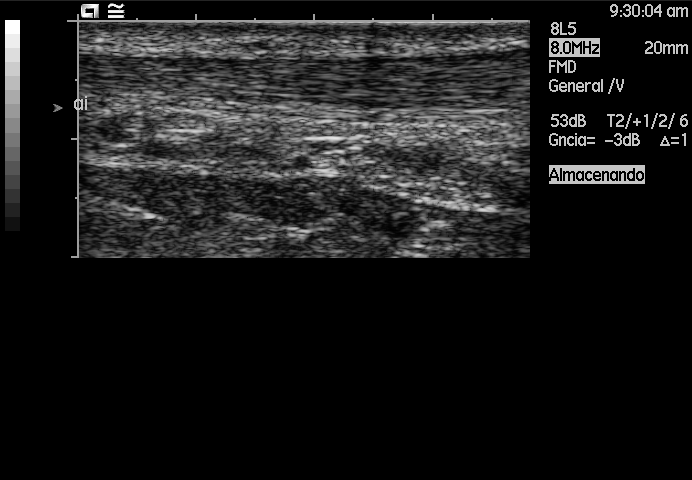
This is a 2D ultrasound frame. Does it show fetal abdomen, fetal brain, fetal femur, fetal thorax, maternal cervix, or other? If it's fetal brain and one of the three standard brain planes (trans-thalamic, trans-cerebellum, trans-ventricular), name which.

Other